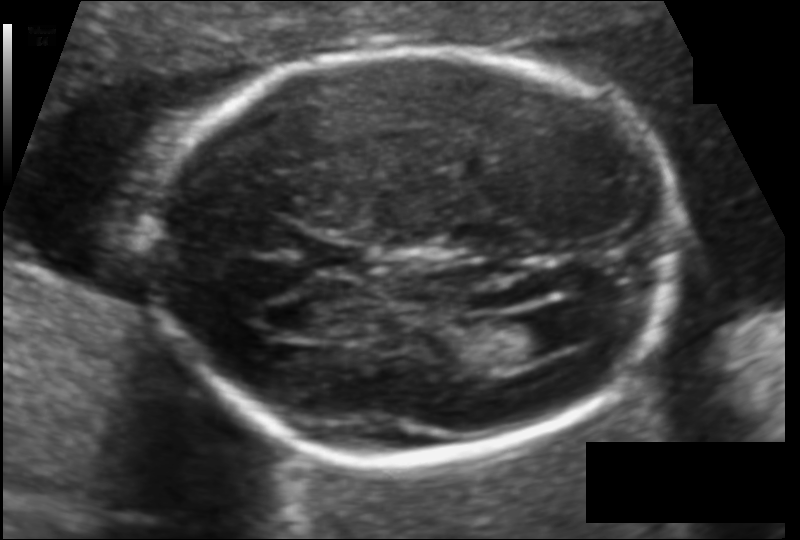
Fetal head ultrasound. Image width: 89.1 mm. Locate the fetal head.

Head: [152,48,677,462]